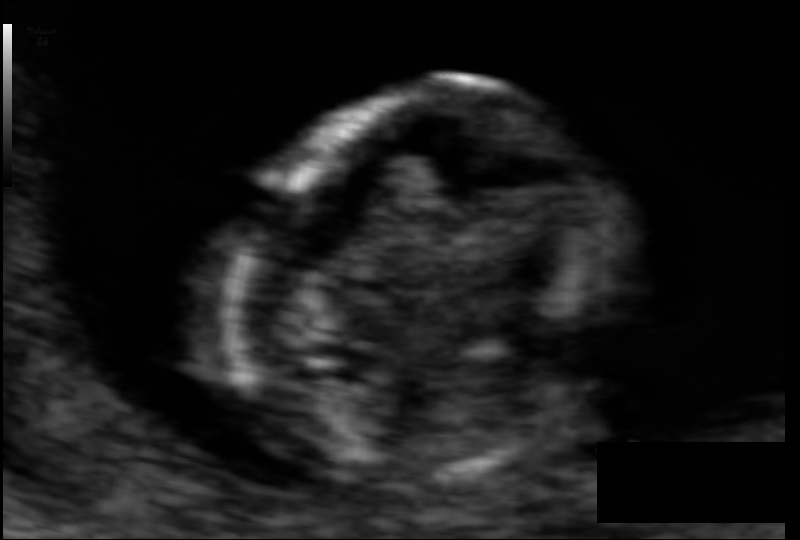
Fetal head ultrasound. Image width: 44.4 mm. Where is the fetal head?

Head bounding box: [233,80,606,488]